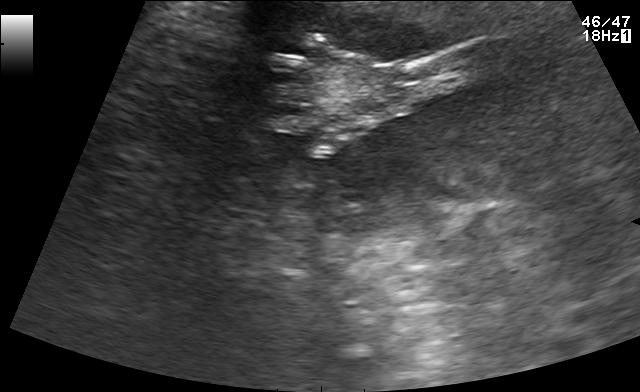
Which standard ultrasound plane is shown: fetal abdomen, fetal brain, fetal femur, fetal thorax, maternal cervix, or other? If it's fetal brain and one of the three standard brain planes (trans-thalamic, trans-cerebellum, trans-ventricular), name which.

Other